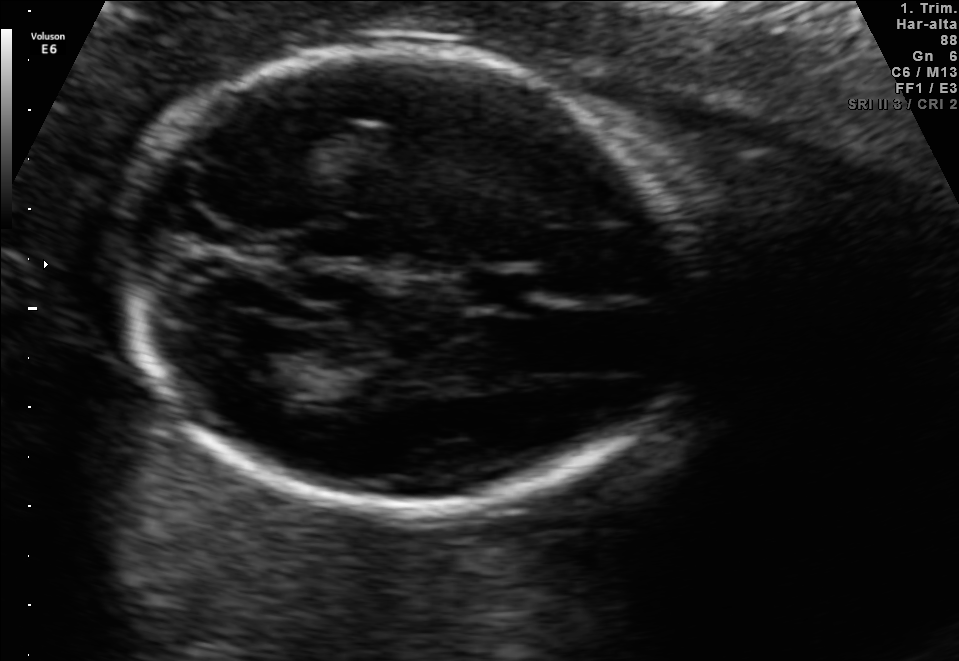
Fetal brain, trans-thalamic plane. Where is the cavum septum pellucidum?

CSP bounding box: [464,273,531,307]